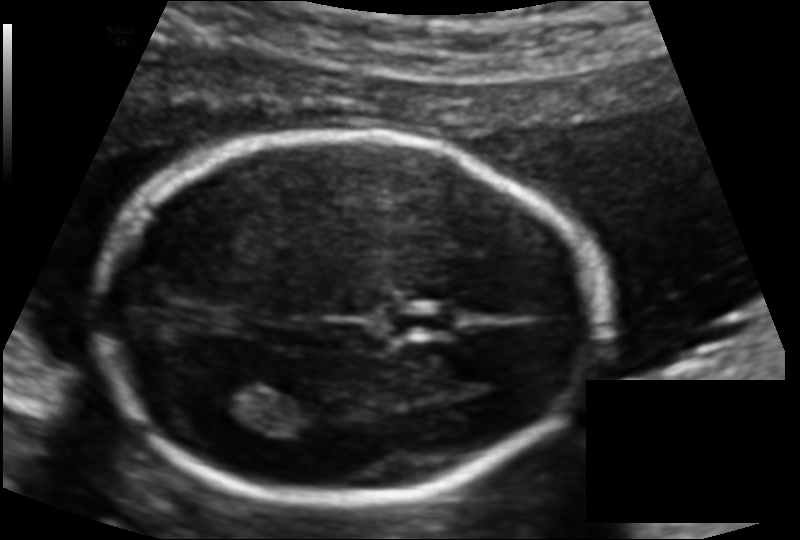
Estimate the fetal head circumference from this 2D ultrasound. Image width: 91.6 mm.

Head circumference: 163.4 mm.